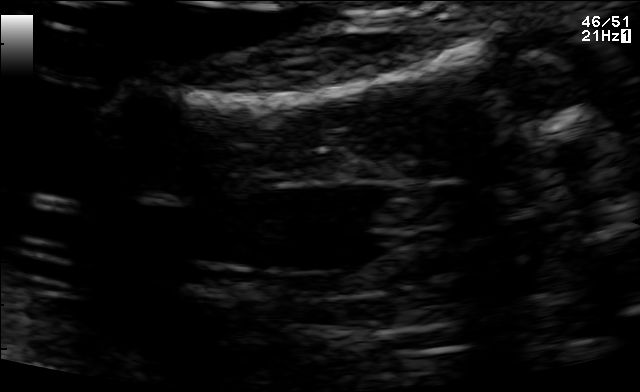
Identify the standard plane in this ultrasound image: fetal abdomen, fetal brain, fetal femur, fetal thorax, maternal cervix, or other. If it's fetal brain and one of the three standard brain planes (trans-thalamic, trans-cerebellum, trans-ventricular), name which.

Fetal femur